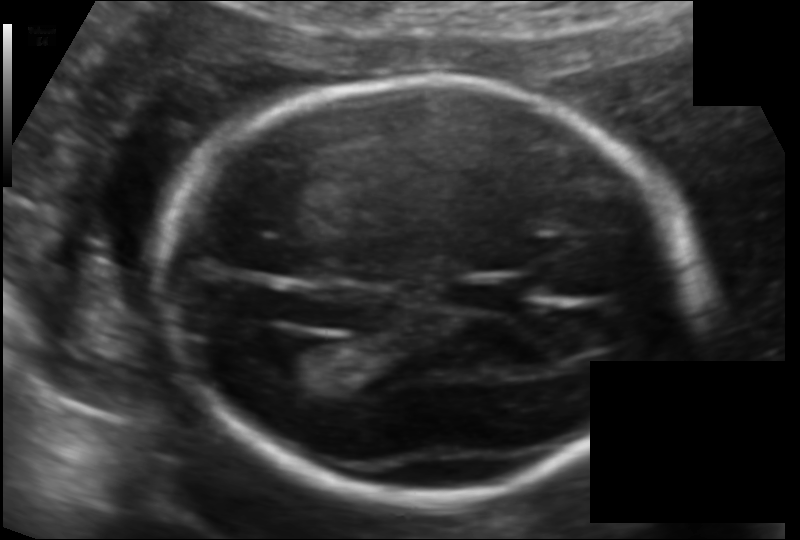
In this fetal head ultrasound, give the bounding box of the cavum septum pellucidum. Image width: 94.6 mm.

[457,280,523,307]